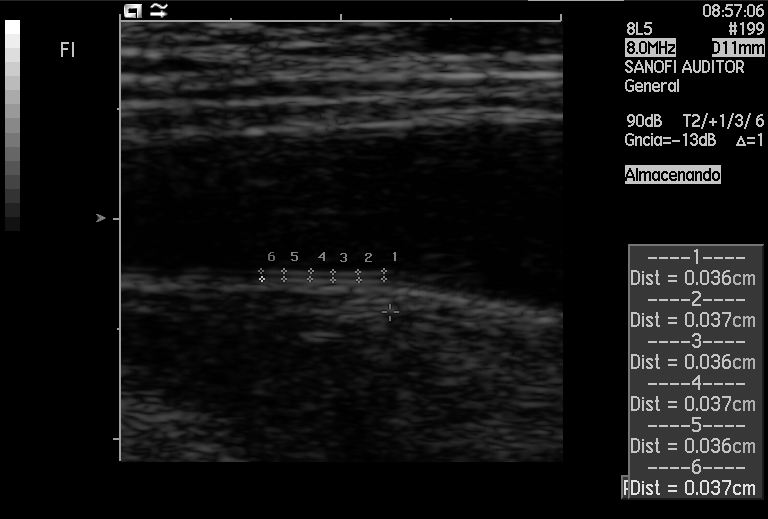
Classify this ultrasound image as one of these — fetal abdomen, fetal brain, fetal femur, fetal thorax, maternal cervix, or other. If it's fetal brain and one of the three standard brain planes (trans-thalamic, trans-cerebellum, trans-ventricular), name which.

Other